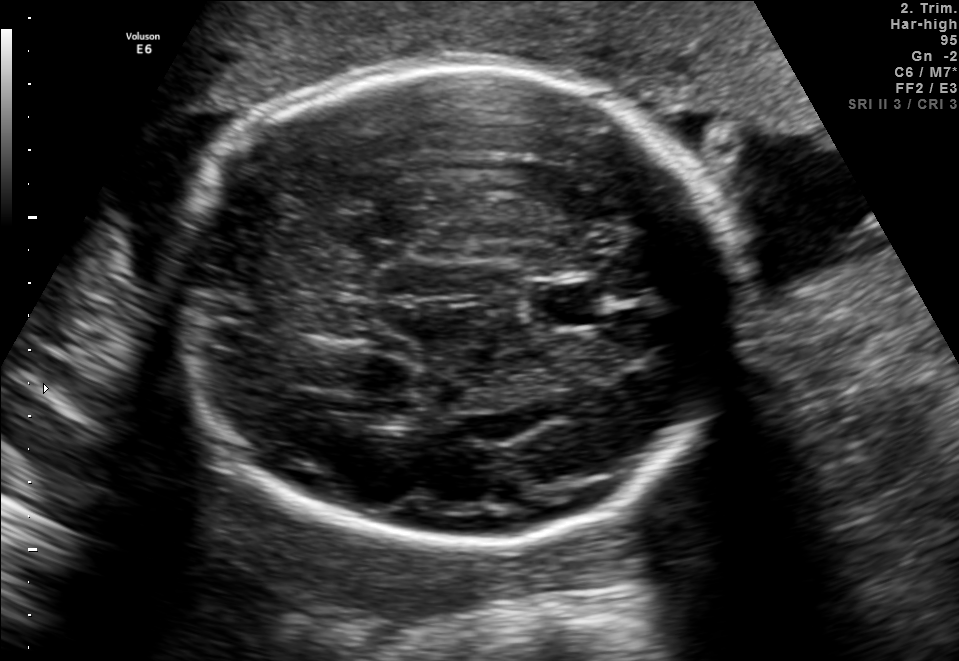
Fetal brain, trans-thalamic plane. Where is the fetal head?

Head bounding box: [174,64,731,547]